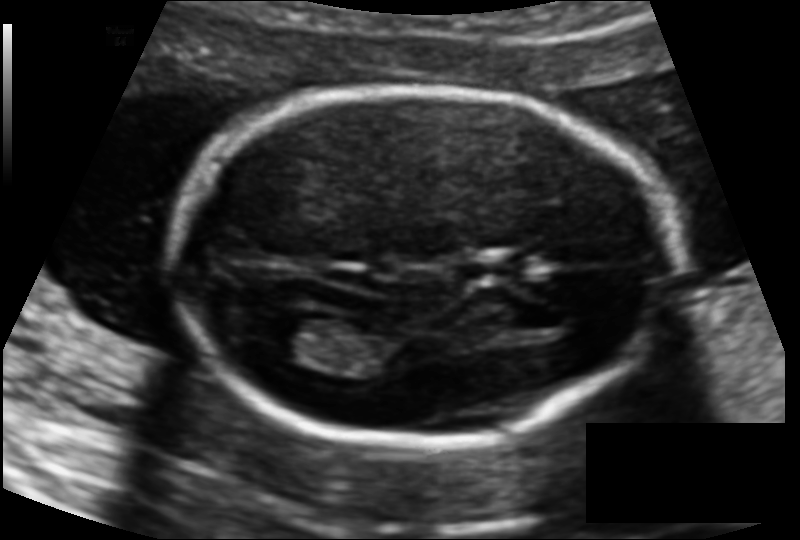
Fetal head ultrasound. Image width: 91.5 mm. Where is the lateral ventricle?

Lateral ventricle bounding box: [257,312,334,366]